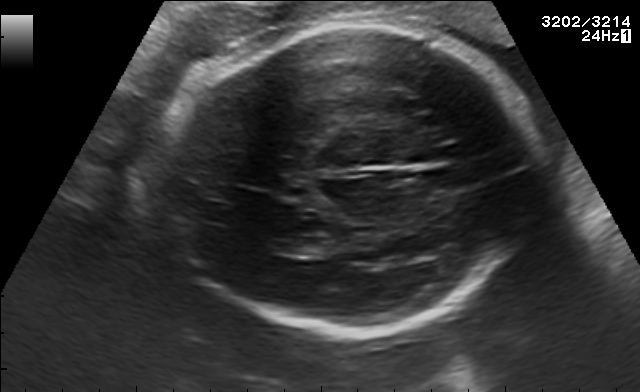
In this fetal brain, trans-thalamic plane, give the bounding box of the fetal head.

[162,21,540,337]